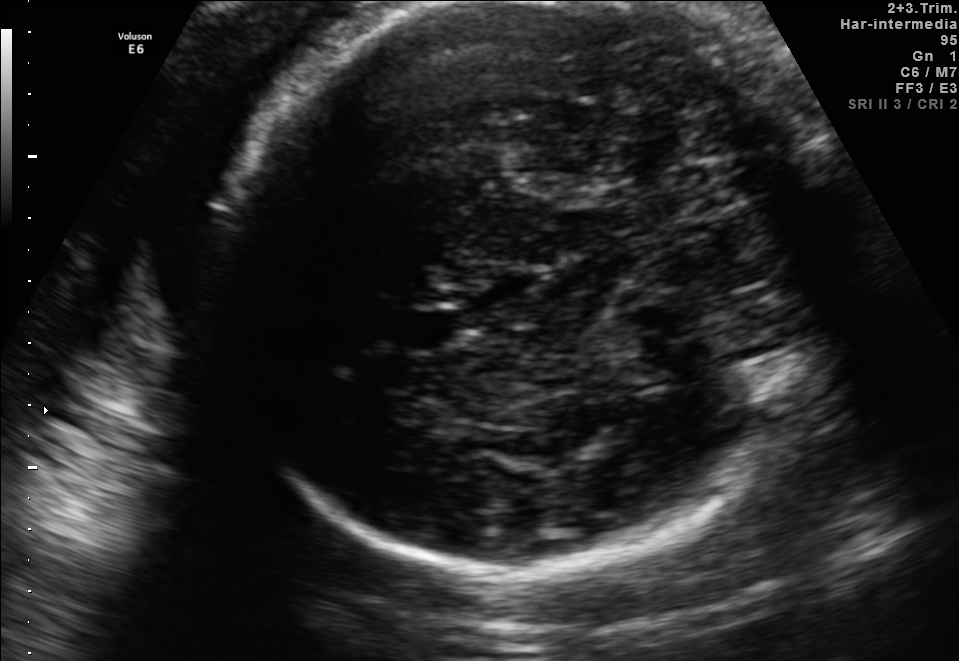
In this fetal brain, trans-thalamic plane, give the bounding box of the cavum septum pellucidum.

[398,307,455,352]